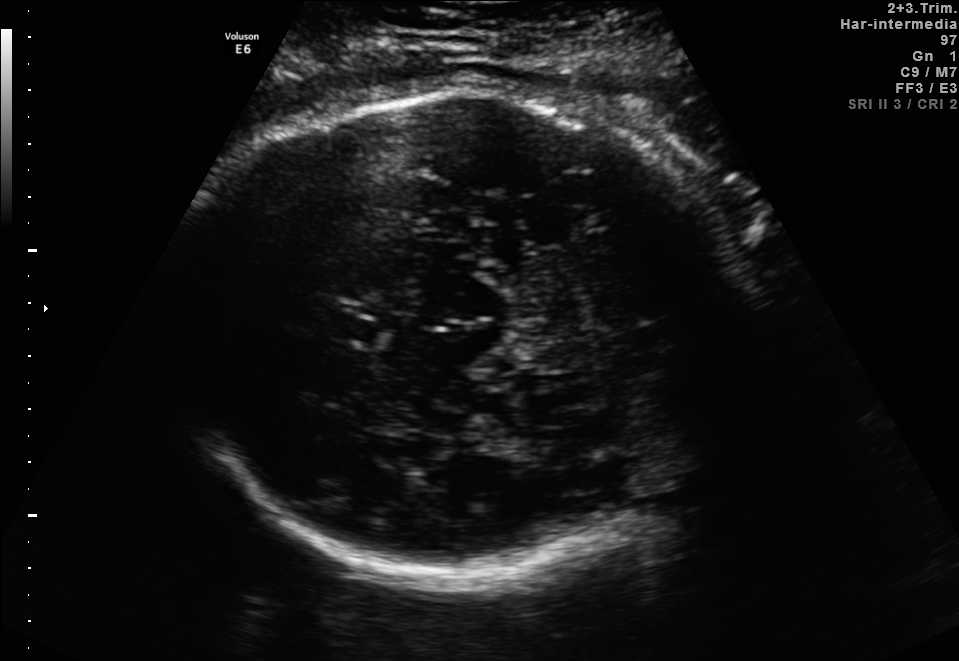
Fetal brain, trans-thalamic plane. Locate the cavum septum pellucidum.

CSP: [329,313,378,344]